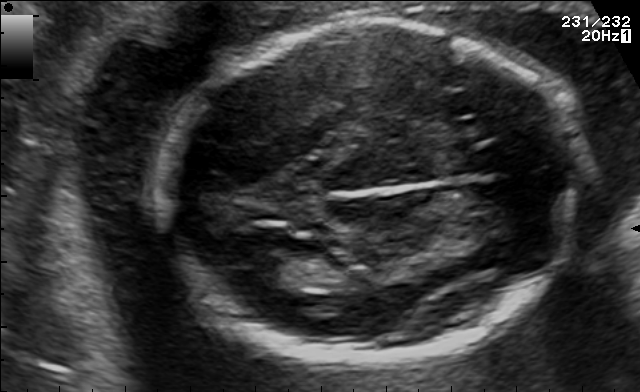
Fetal brain, trans-thalamic plane. Locate the fetal head and, if visible, the cavum septum pellucidum (CSP) and lateral ventricle (LV). Give bounding boxes as [x1,y1,x2,y2].

Head: [154,20,582,362]
Lateral ventricle: [241,248,314,290]